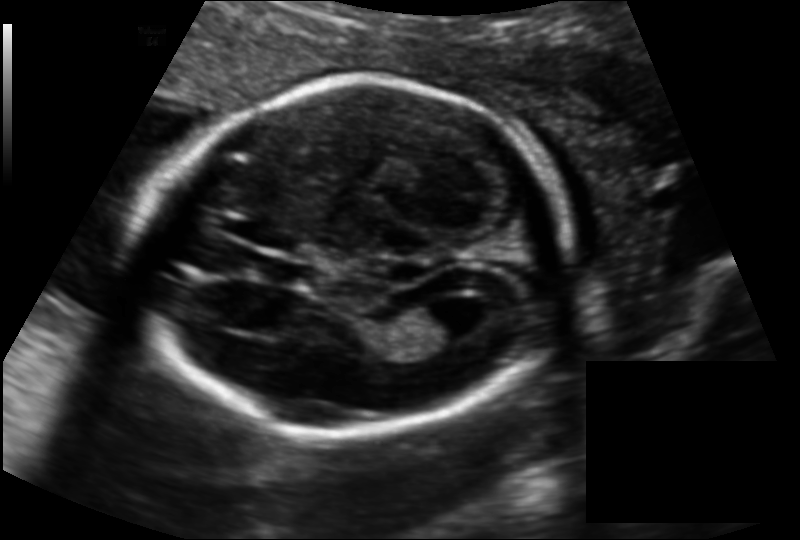
Fetal head ultrasound. Image width: 107.9 mm. Where is the lateral ventricle?

Lateral ventricle bounding box: [406,280,490,355]